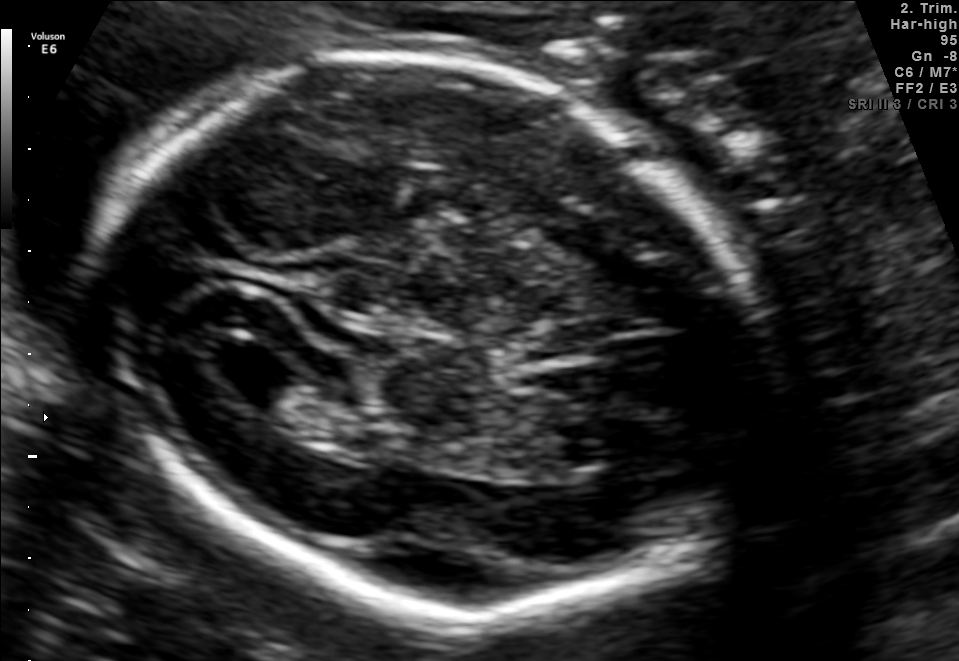
Fetal brain, trans-ventricular plane. Locate the lateral ventricle.

Lateral ventricle: [200,320,306,420]